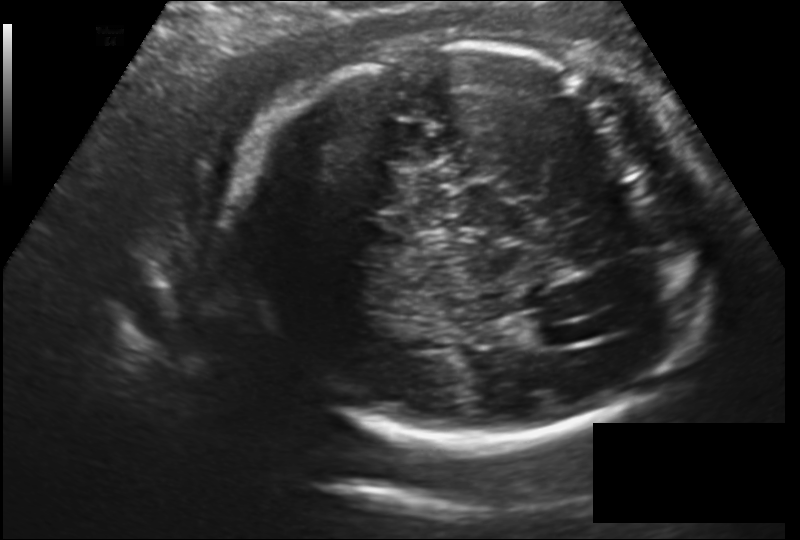
Fetal head ultrasound. Image width: 142.0 mm. Locate the fetal head and, if visible, the cavum septum pellucidum (CSP) and lateral ventricle (LV). Give bounding boxes as [x1,y1,x2,y2].

Head: [234,43,712,444]
Lateral ventricle: [528,321,577,350]